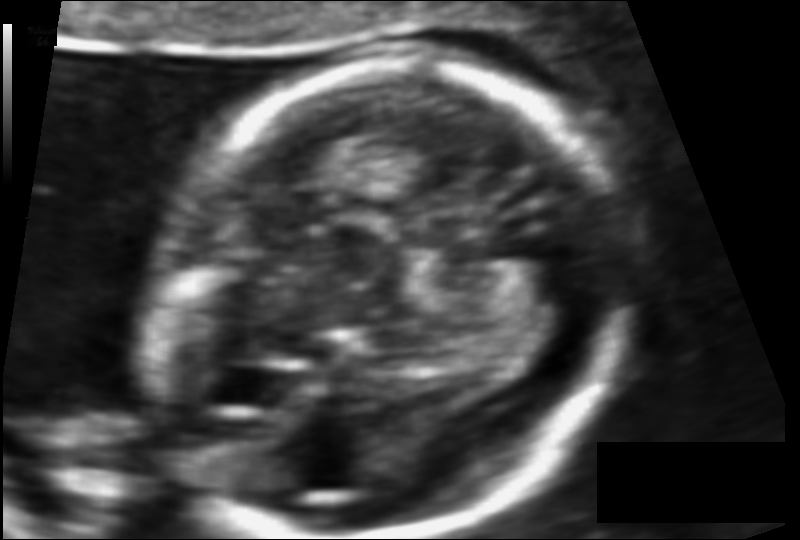
In this fetal head ultrasound, give the bounding box of the fetal head. Image width: 66.0 mm.

[143,65,626,536]